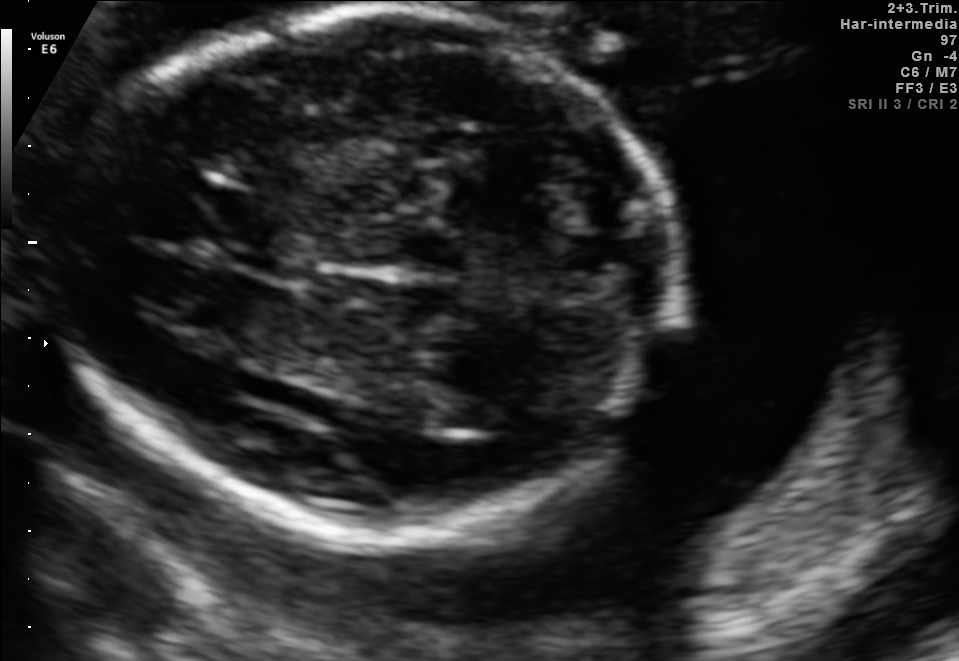
Fetal brain, trans-thalamic plane. Where is the cavum septum pellucidum?

CSP bounding box: [187,183,316,279]